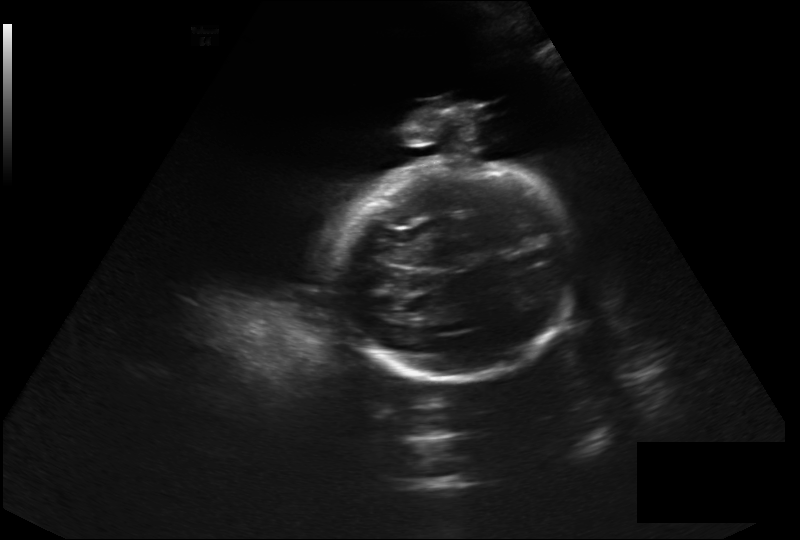
Fetal head ultrasound. Image width: 261.1 mm. Where is the fetal head?

Head bounding box: [330,159,574,382]